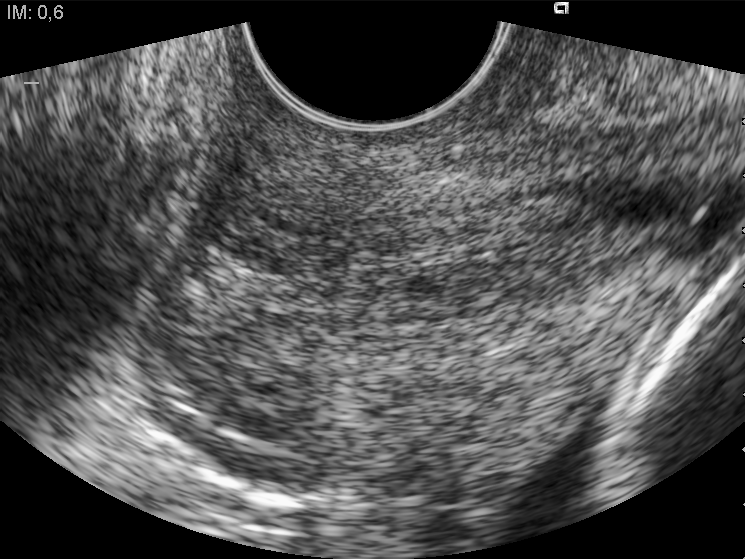
Which standard ultrasound plane is shown: fetal abdomen, fetal brain, fetal femur, fetal thorax, maternal cervix, or other? If it's fetal brain and one of the three standard brain planes (trans-thalamic, trans-cerebellum, trans-ventricular), name which.

Maternal cervix